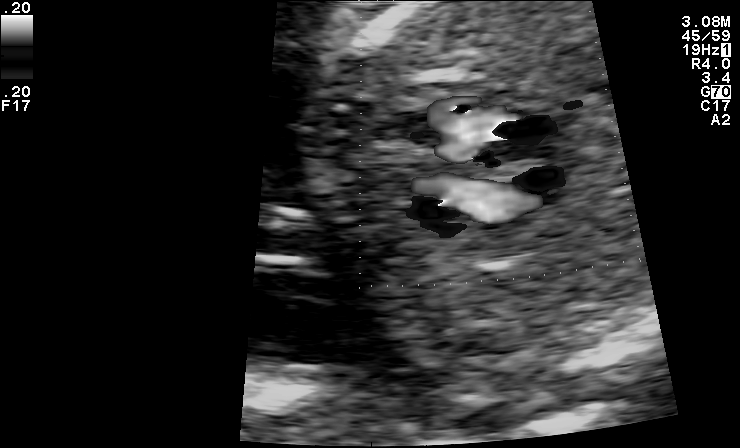
Classify this ultrasound image as one of these — fetal abdomen, fetal brain, fetal femur, fetal thorax, maternal cervix, or other. If it's fetal brain and one of the three standard brain planes (trans-thalamic, trans-cerebellum, trans-ventricular), name which.

Other